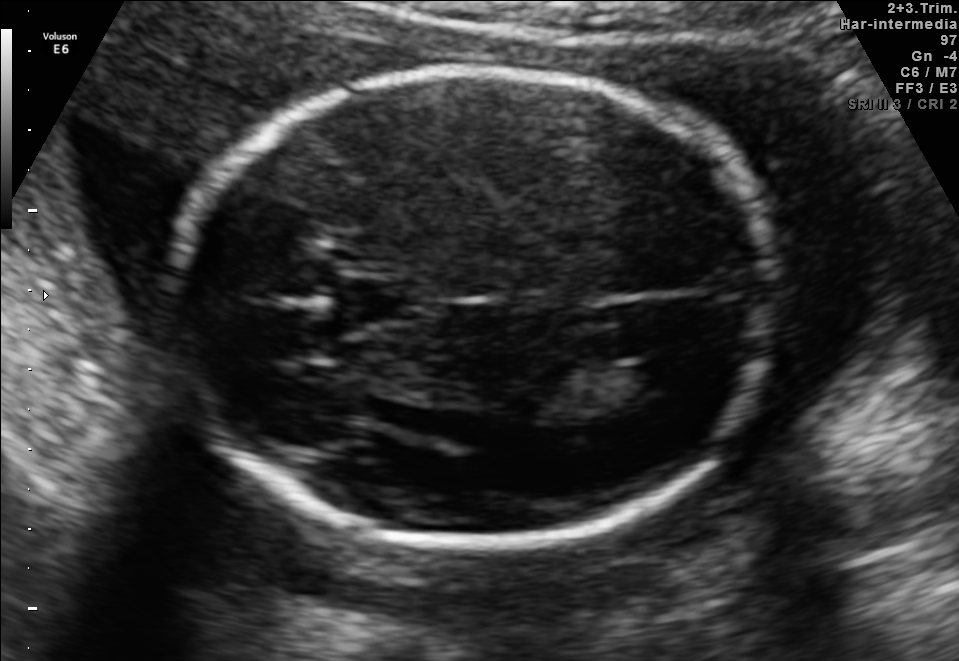
In this fetal brain, trans-ventricular plane, give bounding boxes for the head outline, cavum septum pellucidum (CSP), and lateral ventricle (LV), where visible.

Head: [155,58,798,557]
CSP: [325,280,417,322]
Lateral ventricle: [619,353,690,403]